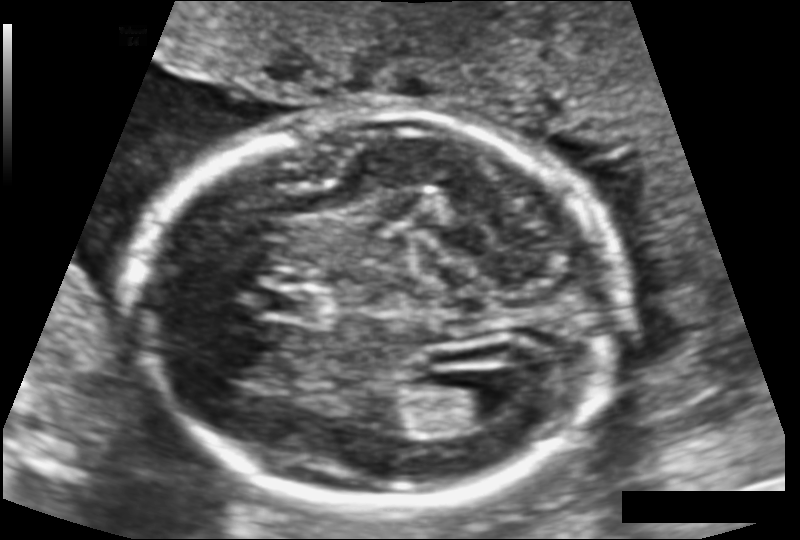
Measure the fetal head circumference shown in this ultrasound image. Image width: 99.5 mm.

Head circumference: 179.0 mm.